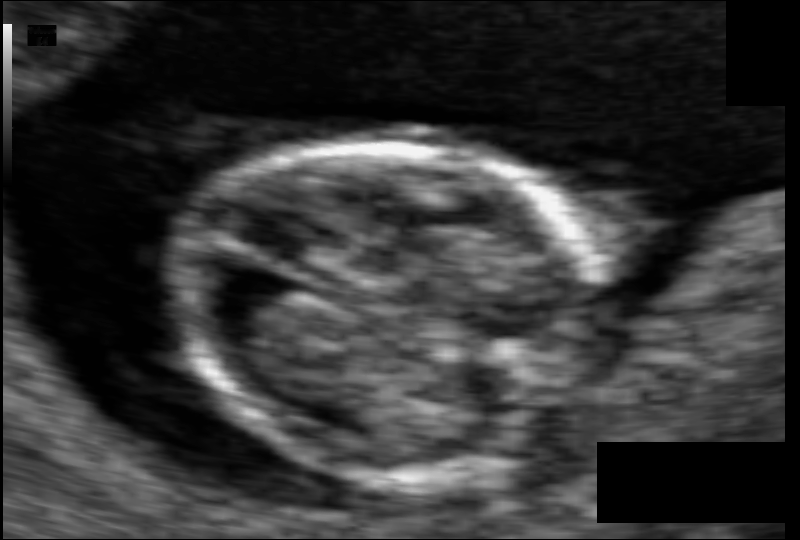
Fetal head ultrasound. Image width: 43.6 mm. Where is the fetal head?

Head bounding box: [173,144,606,478]